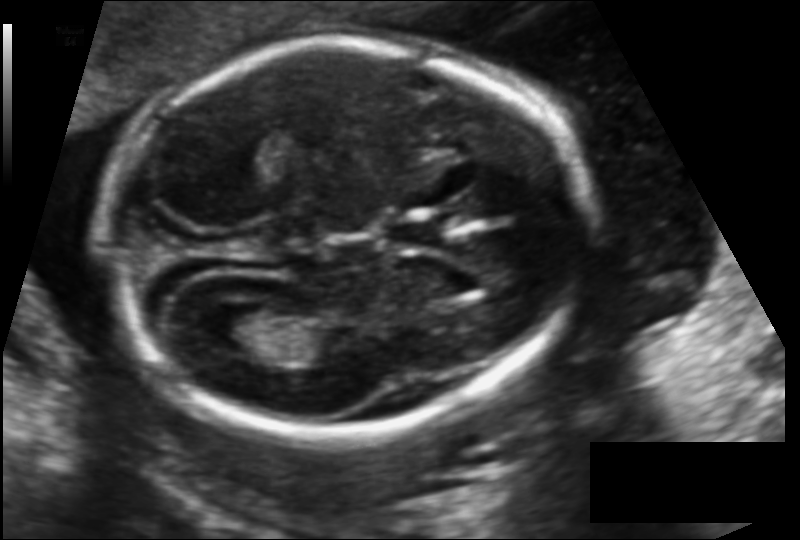
In this fetal head ultrasound, give the bounding box of the lateral ventricle. Image width: 98.7 mm.

[200,308,271,352]